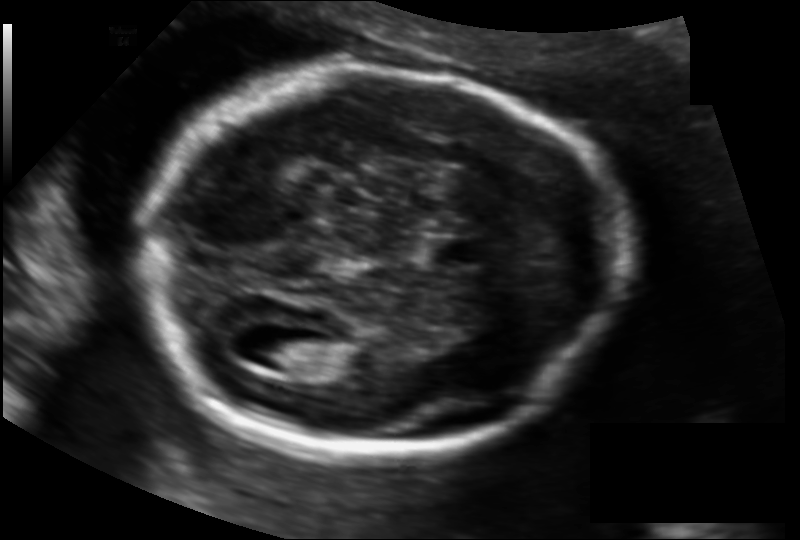
Fetal head ultrasound. Image width: 102.3 mm. Locate the fetal head.

Head: [142,69,621,452]